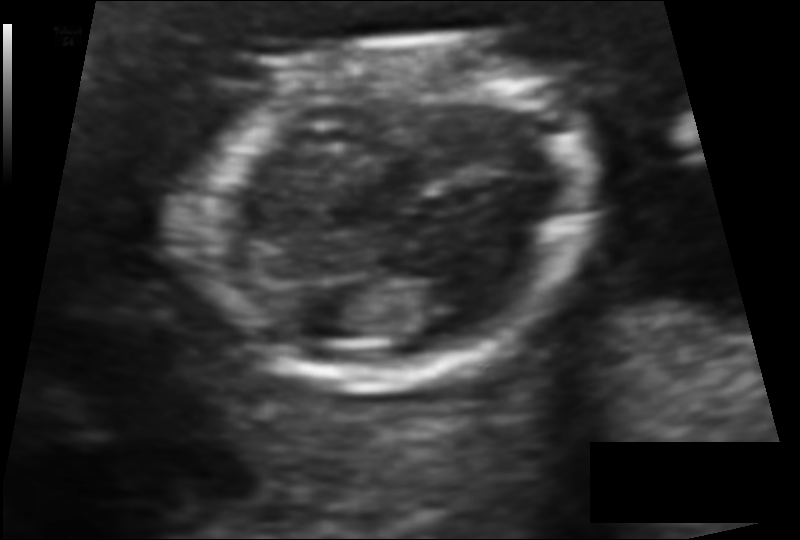
In this fetal head ultrasound, give bounding boxes for the head outline, cavum septum pellucidum (CSP), and lateral ventricle (LV), where visible. Image width: 72.9 mm.

Head: [203,40,591,389]